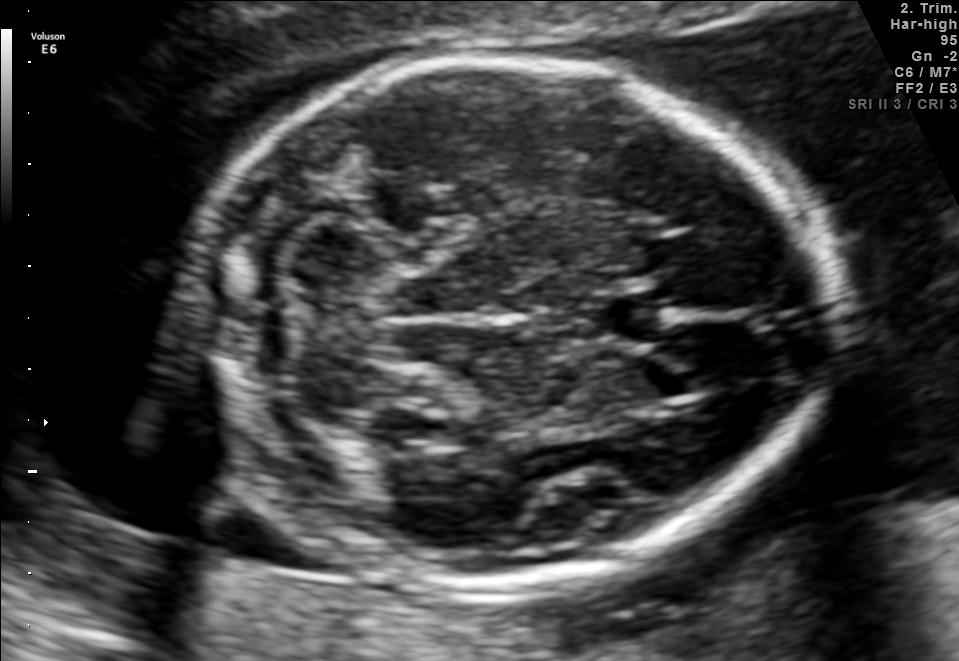
In this fetal brain, trans-cerebellum plane, give the bounding box of the cavum septum pellucidum.

[586,281,674,353]